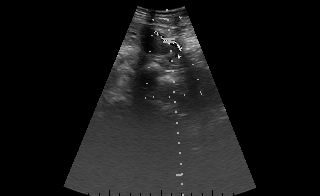
This is a 2D ultrasound frame. Does it show fetal abdomen, fetal brain, fetal femur, fetal thorax, maternal cervix, or other? If it's fetal brain and one of the three standard brain planes (trans-thalamic, trans-cerebellum, trans-ventricular), name which.

Other